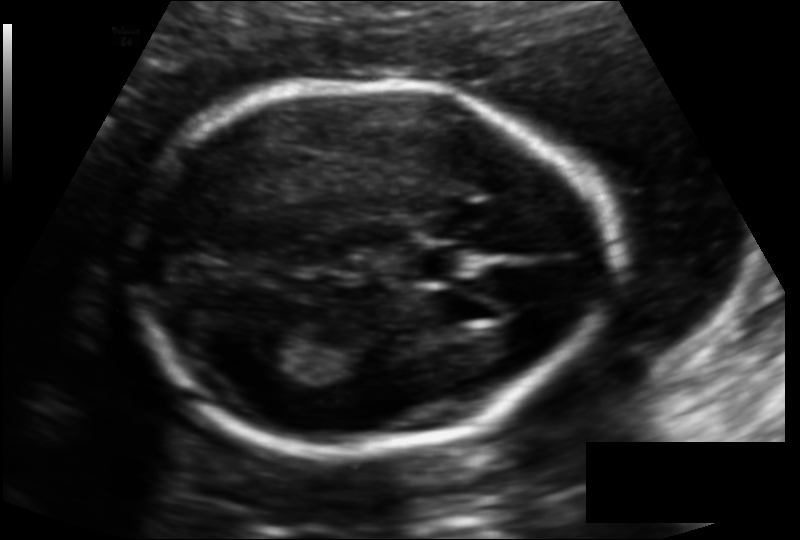
Fetal head ultrasound. Image width: 96.8 mm. Locate the cavum septum pellucidum.

CSP: [406,242,468,282]